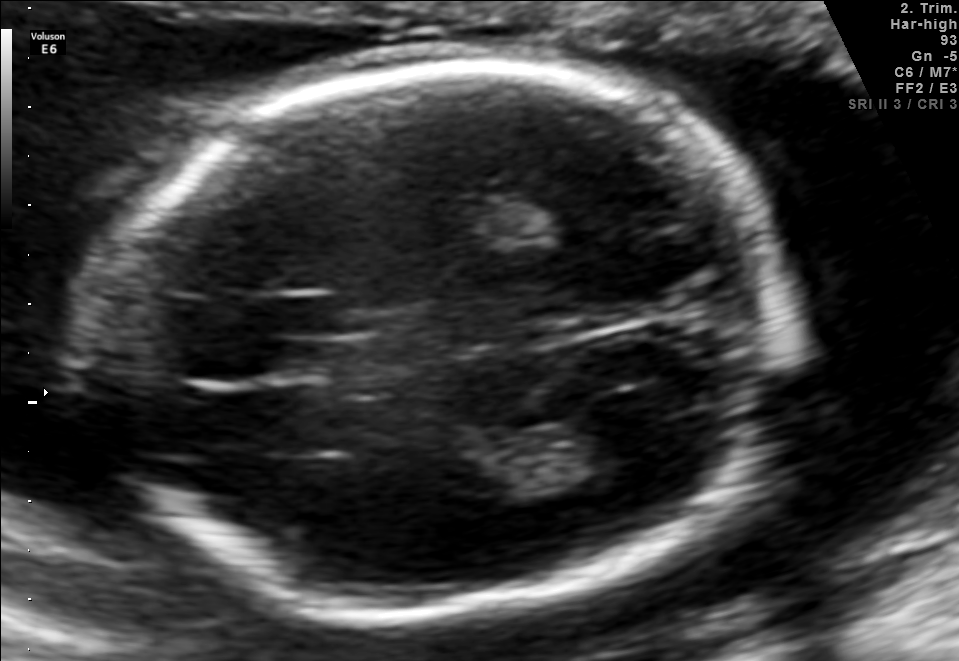
This is a 2D ultrasound frame. Does it show fetal abdomen, fetal brain, fetal femur, fetal thorax, maternal cervix, or other? If it's fetal brain and one of the three standard brain planes (trans-thalamic, trans-cerebellum, trans-ventricular), name which.

Fetal brain (trans-thalamic plane)